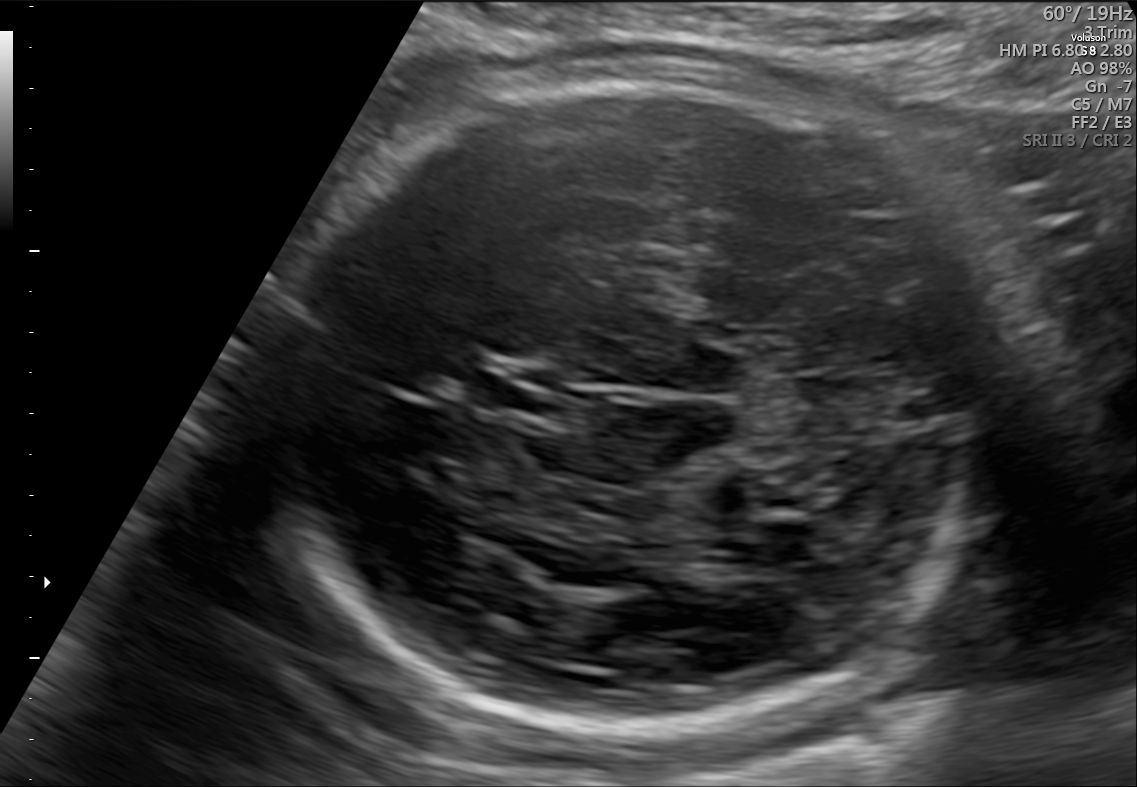
Identify the standard plane in this ultrasound image: fetal abdomen, fetal brain, fetal femur, fetal thorax, maternal cervix, or other. If it's fetal brain and one of the three standard brain planes (trans-thalamic, trans-cerebellum, trans-ventricular), name which.

Fetal brain (trans-cerebellum plane)